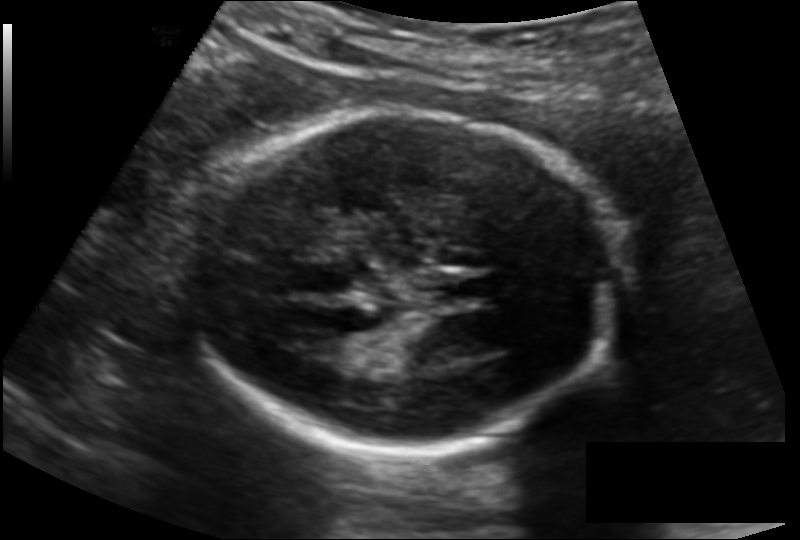
From this fetal ultrasound, estimate the head circumference (image width 107.6 mm).

Head circumference: 168.3 mm.